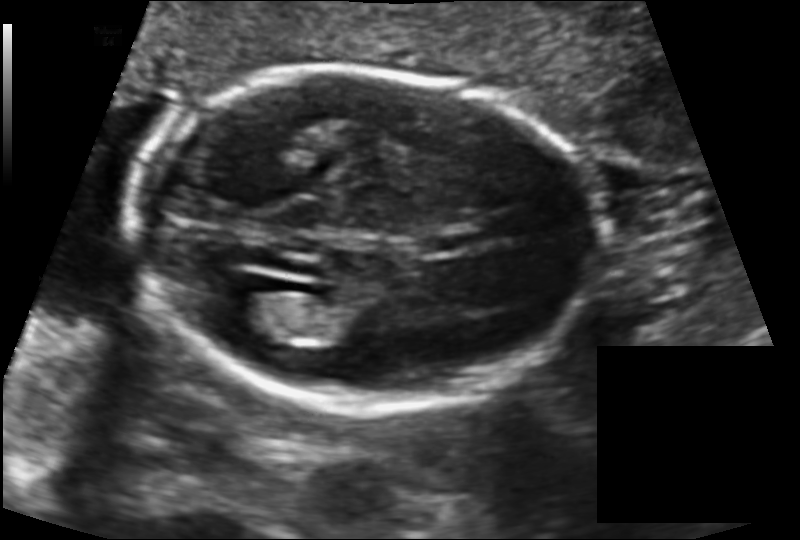
Fetal head ultrasound. Image width: 105.0 mm. Locate the fetal head and, if visible, the cavum septum pellucidum (CSP) and lateral ventricle (LV). Give bounding boxes as [x1,y1,x2,y2].

Head: [133,73,604,410]
CSP: [417,229,474,258]
Lateral ventricle: [220,294,293,340]